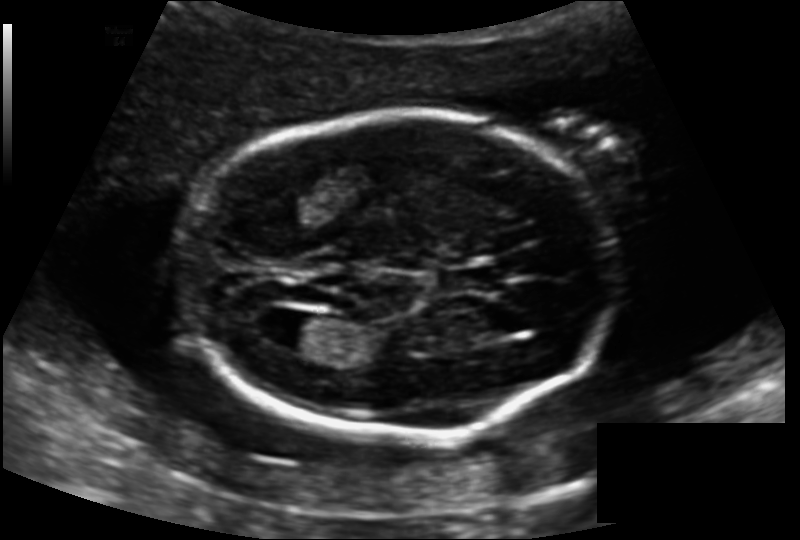
From this fetal ultrasound, estimate the head circumference (image width 111.5 mm).

Head circumference: 173.2 mm.